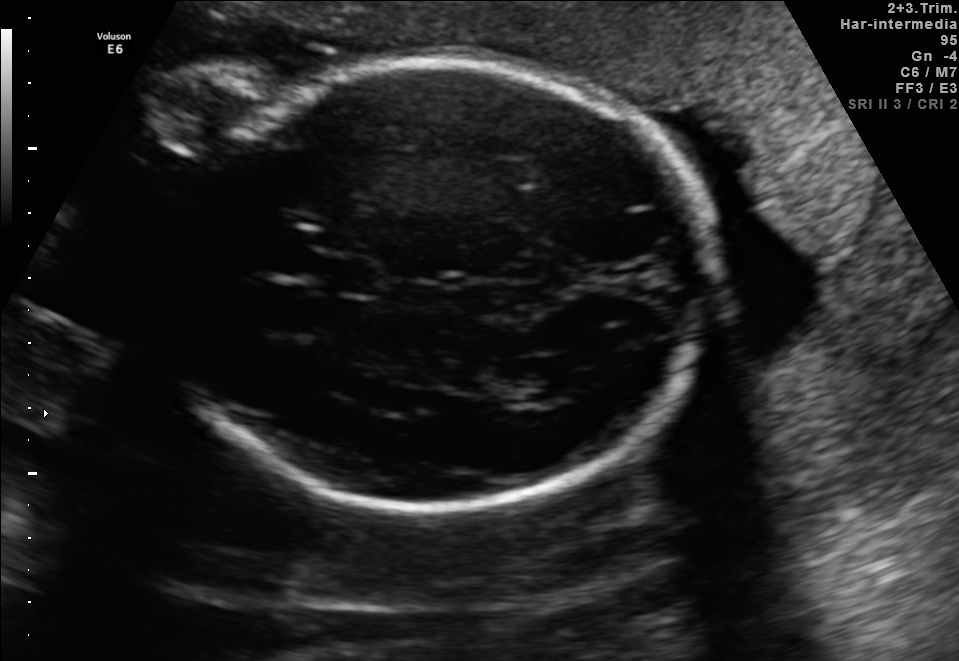
Fetal brain, trans-ventricular plane. Locate the fetal head and, if visible, the cavum septum pellucidum (CSP) and lateral ventricle (LV). Give bounding boxes as [x1,y1,x2,y2].

Head: [161,55,724,516]
CSP: [322,261,380,295]